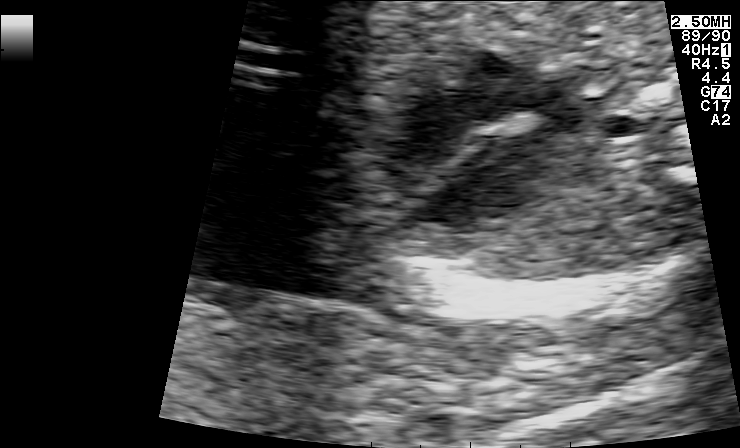
Classify this ultrasound image as one of these — fetal abdomen, fetal brain, fetal femur, fetal thorax, maternal cervix, or other. If it's fetal brain and one of the three standard brain planes (trans-thalamic, trans-cerebellum, trans-ventricular), name which.

Other